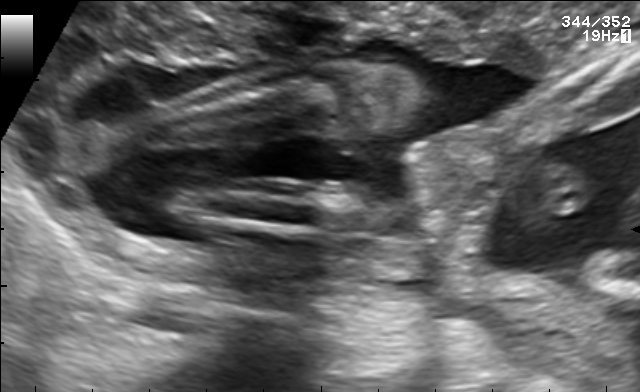
Identify the standard plane in this ultrasound image: fetal abdomen, fetal brain, fetal femur, fetal thorax, maternal cervix, or other. If it's fetal brain and one of the three standard brain planes (trans-thalamic, trans-cerebellum, trans-ventricular), name which.

Other